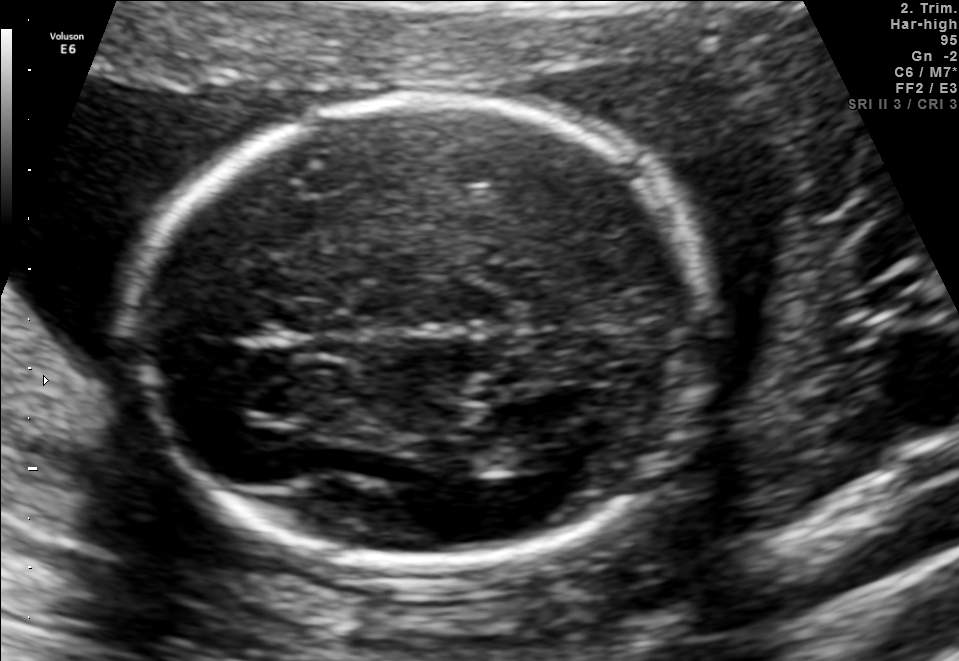
In this fetal brain, trans-thalamic plane, give the bounding box of the lateral ventricle.

[471,431,565,478]